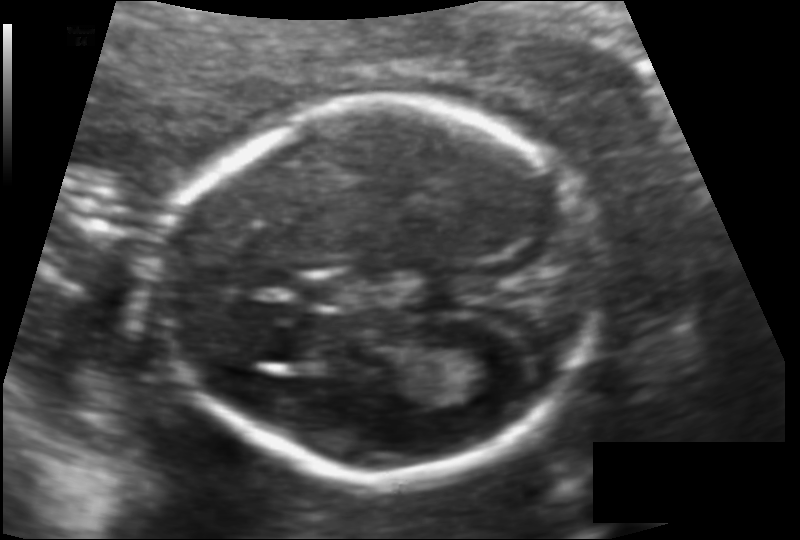
Fetal head ultrasound. Image width: 90.5 mm. Where is the cavum septum pellucidum?

CSP bounding box: [295,276,357,307]